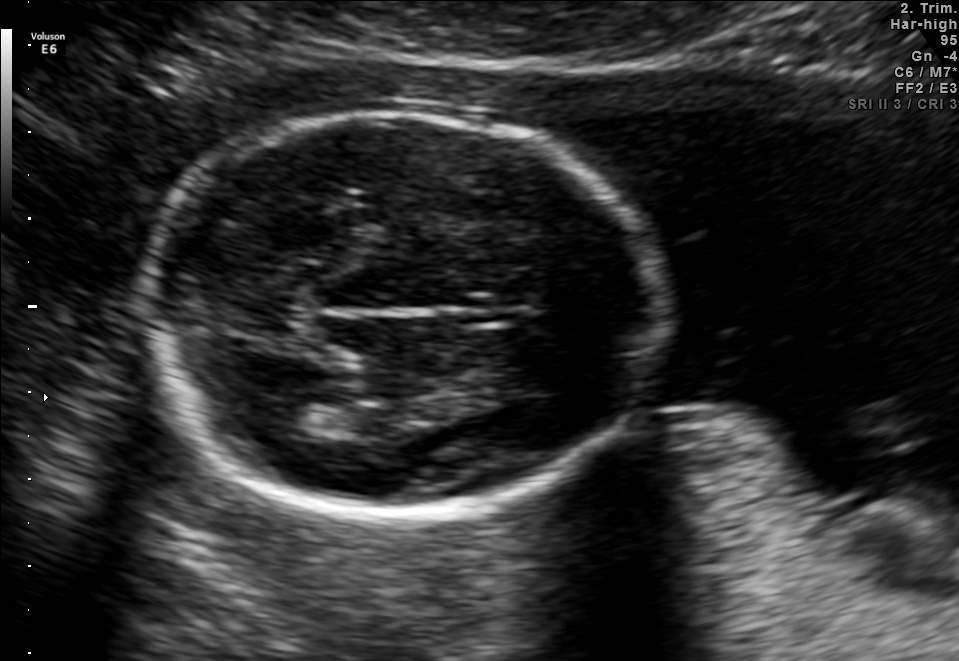
Fetal brain, trans-thalamic plane. Where is the lateral ventricle?

Lateral ventricle bounding box: [261,396,319,439]